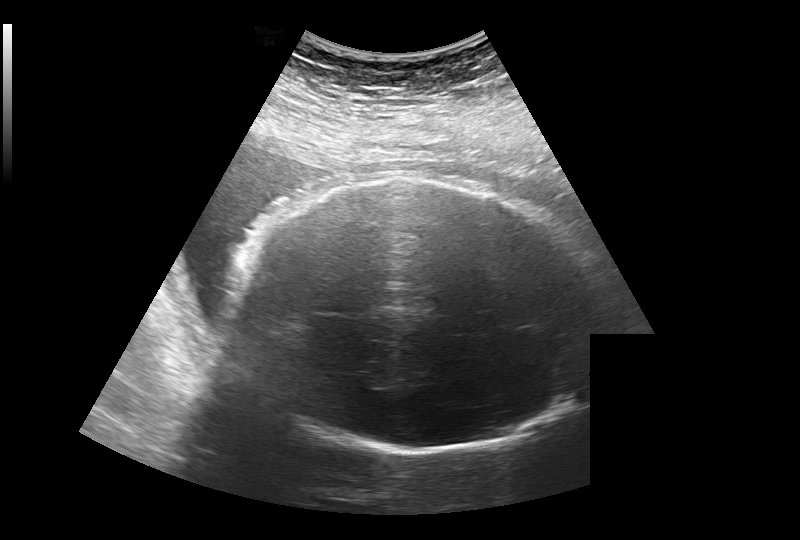
From this fetal ultrasound, estimate the head circumference (image width 246.2 mm).

Head circumference: 315.0 mm.